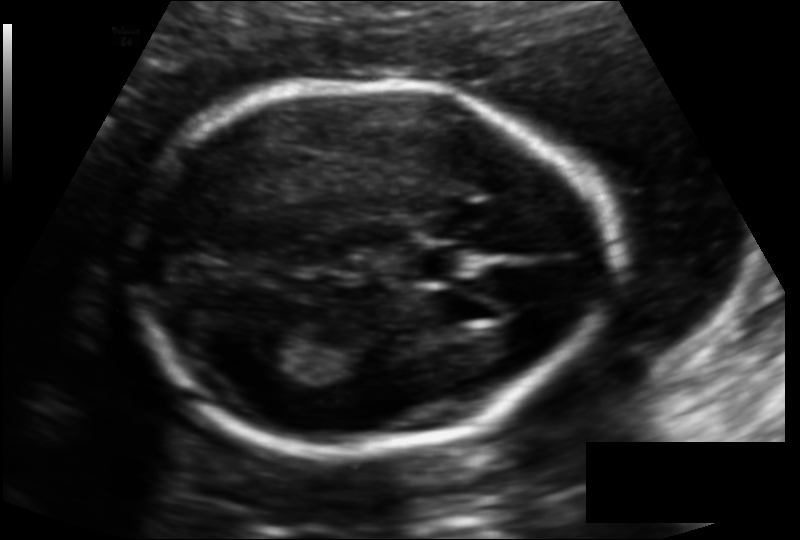
Estimate the fetal head circumference from this 2D ultrasound.

Head circumference: 171.3 mm (image width 96.8 mm).